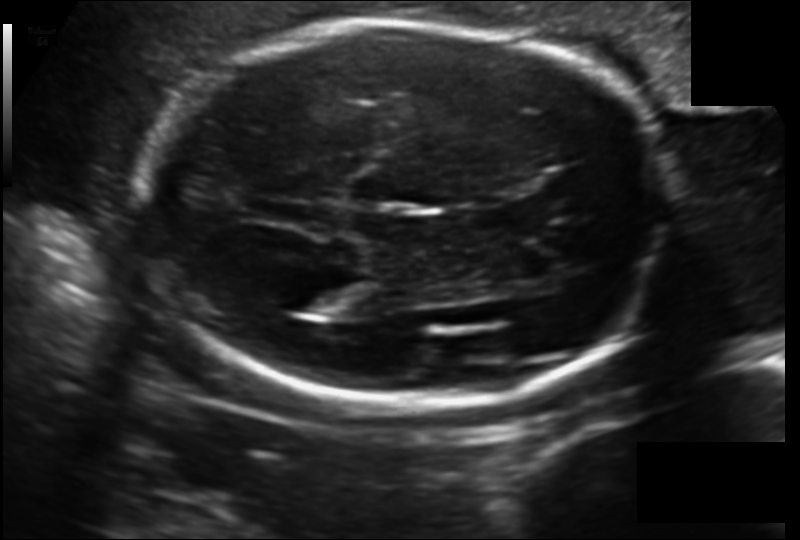
In this fetal head ultrasound, give bounding boxes for the head outline, cavum septum pellucidum (CSP), and lateral ventricle (LV), where visible. Image width: 121.4 mm.

Head: [143,19,669,407]
Lateral ventricle: [280,272,358,316]